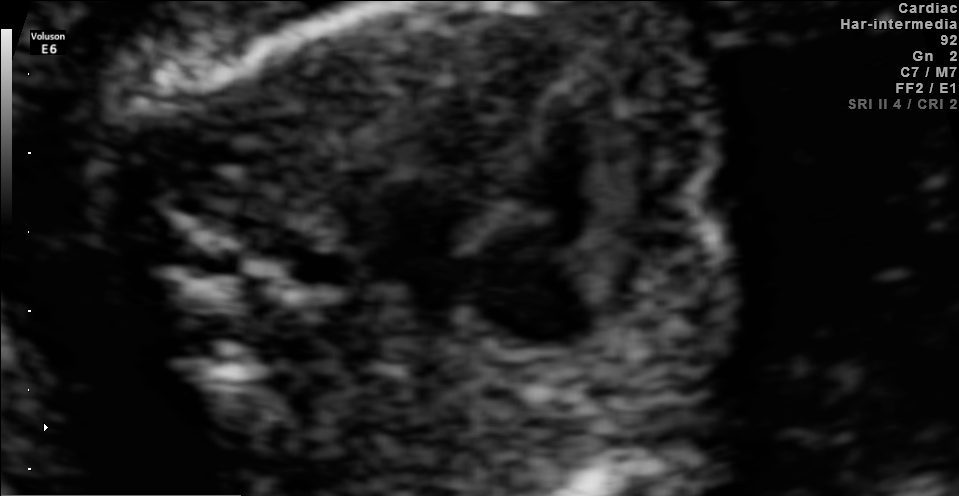
Identify the standard plane in this ultrasound image: fetal abdomen, fetal brain, fetal femur, fetal thorax, maternal cervix, or other. If it's fetal brain and one of the three standard brain planes (trans-thalamic, trans-cerebellum, trans-ventricular), name which.

Fetal thorax